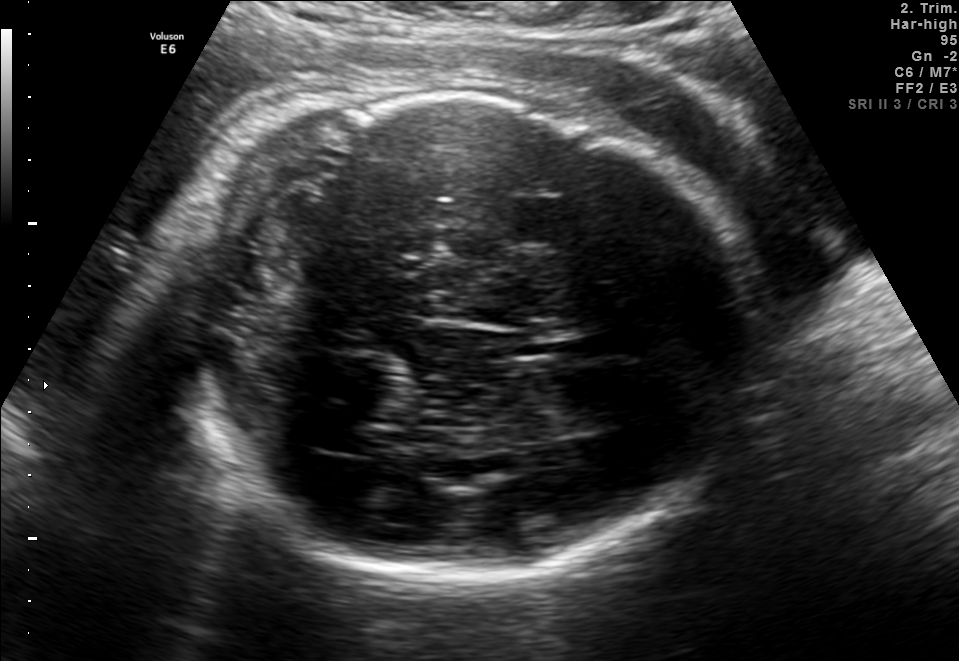
Fetal brain, trans-thalamic plane. Where is the fetal head?

Head bounding box: [147,93,768,576]